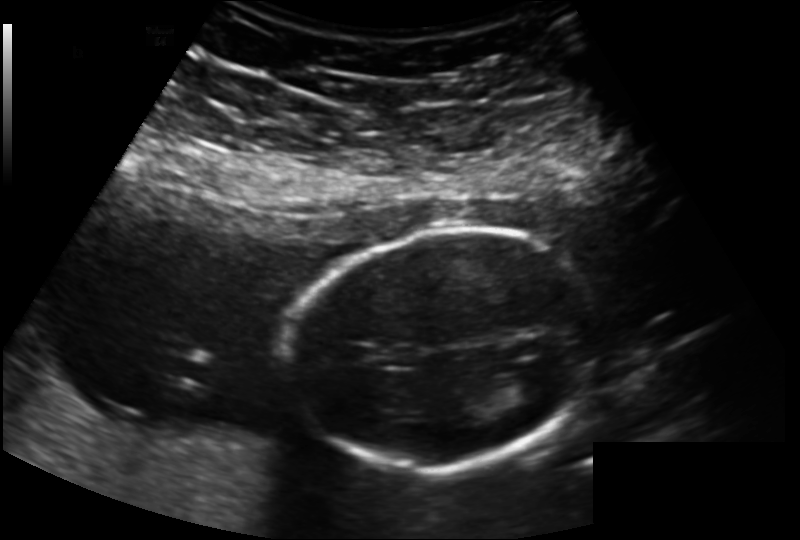
What is the fetal head circumference? Image width is 130.7 mm.

145.7 mm